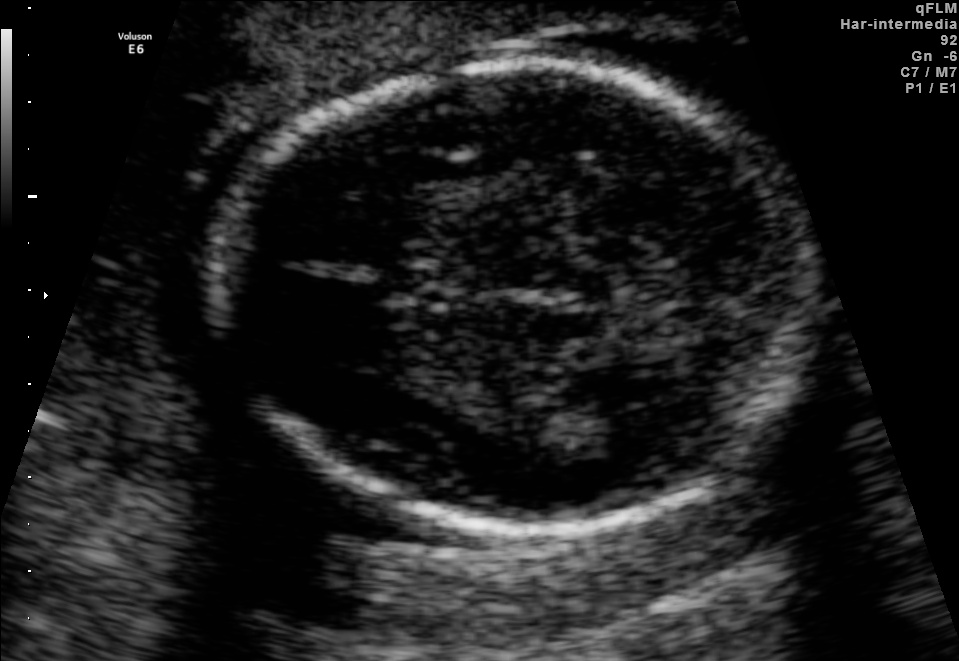
In this fetal brain, trans-thalamic plane, give bounding boxes for the head outline, cavum septum pellucidum (CSP), and lateral ventricle (LV), where visible.

Head: [219,62,816,525]